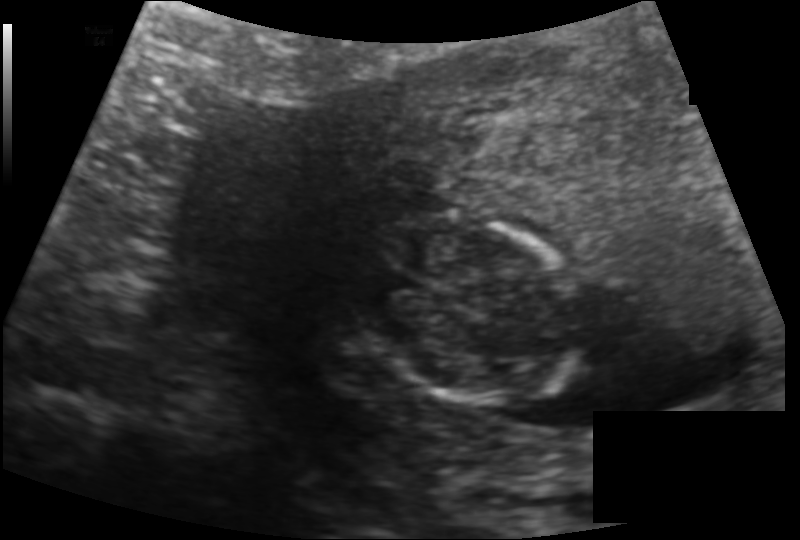
Fetal head ultrasound. Image width: 102.6 mm. Locate the fetal head.

Head: [360,215,581,404]